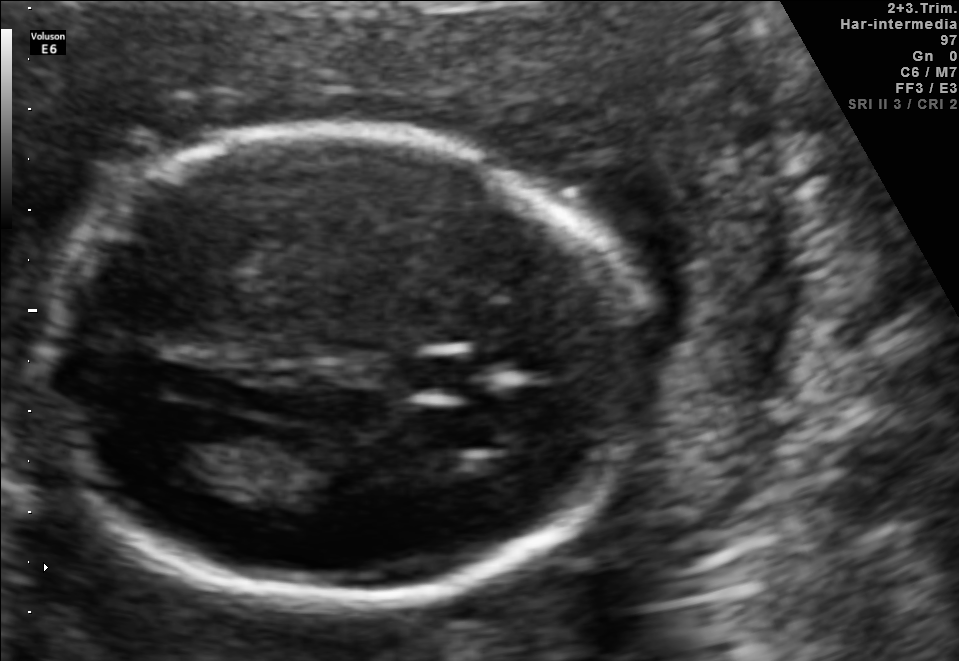
In this fetal brain, trans-ventricular plane, give the bounding box of the cavum septum pellucidum.

[412,356,472,391]